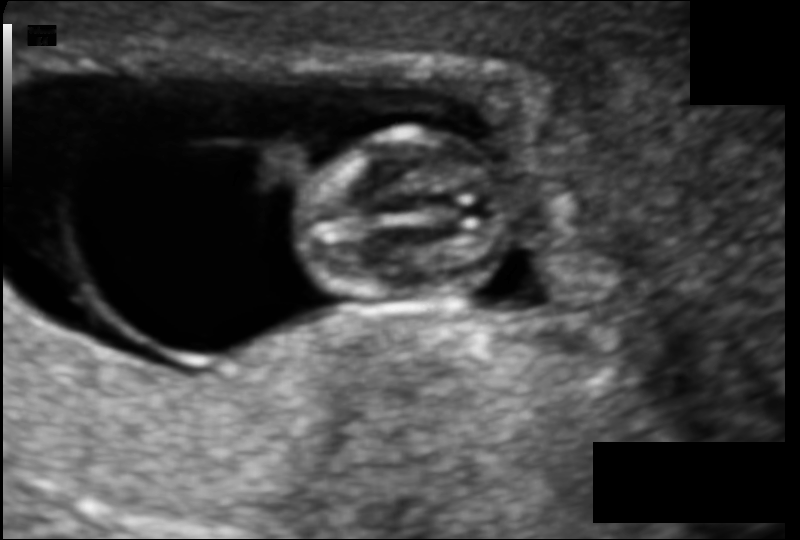
Estimate the fetal head circumference from this 2D ultrasound.

Head circumference: 56.8 mm (image width 71.7 mm).